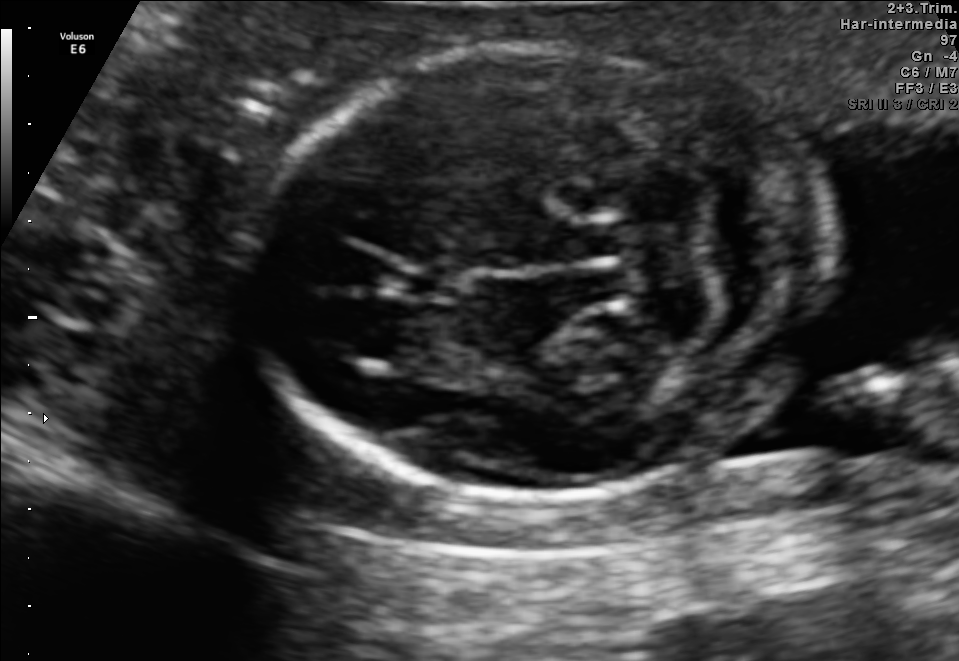
Fetal brain, trans-cerebellum plane. Locate the fetal head and, if visible, the cavum septum pellucidum (CSP) and lateral ventricle (LV). Give bounding boxes as [x1,y1,x2,y2].

Head: [252,46,825,497]
CSP: [400,263,461,301]